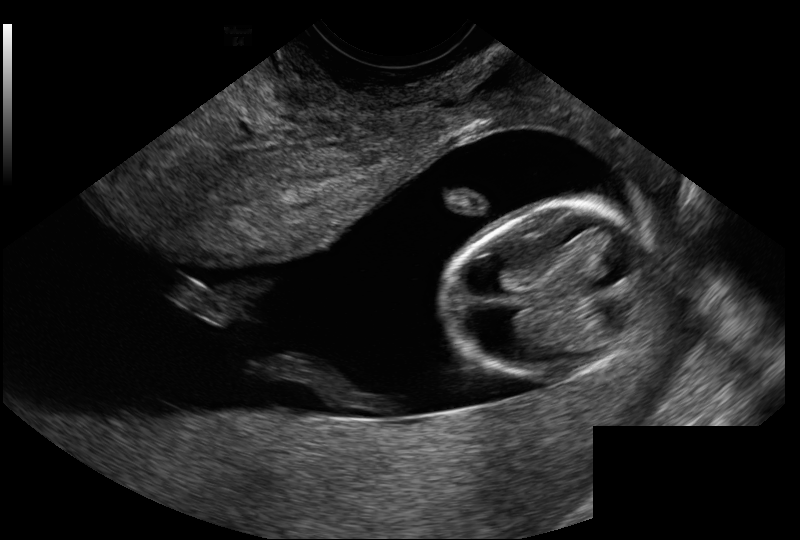
Estimate the fetal head circumference from this 2D ultrasound.

Head circumference: 69.8 mm (image width 91.5 mm).